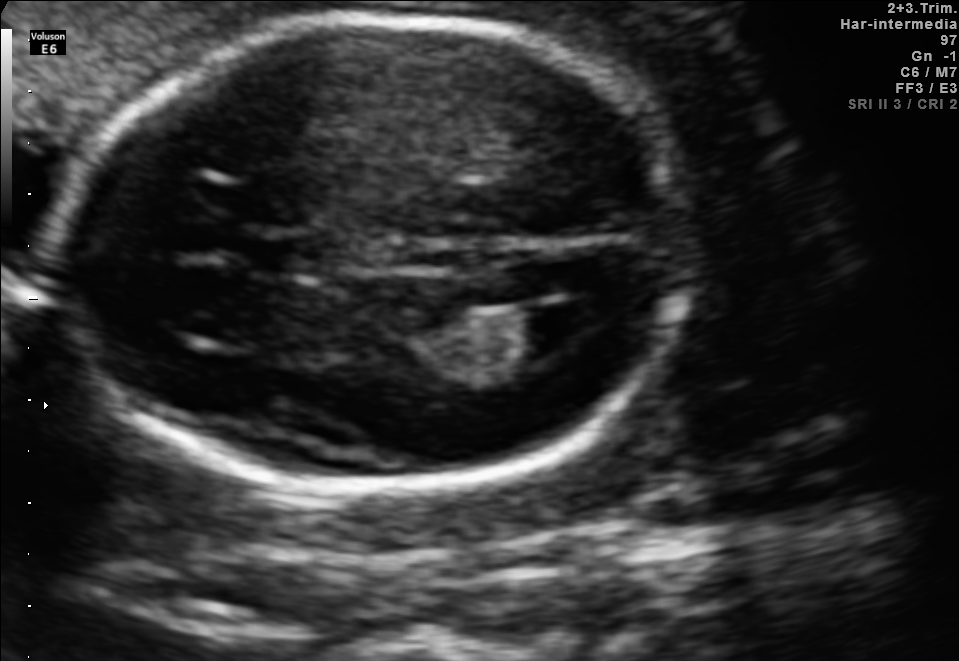
Fetal brain, trans-ventricular plane. Locate the cavum septum pellucidum.

CSP: [248,239,323,272]